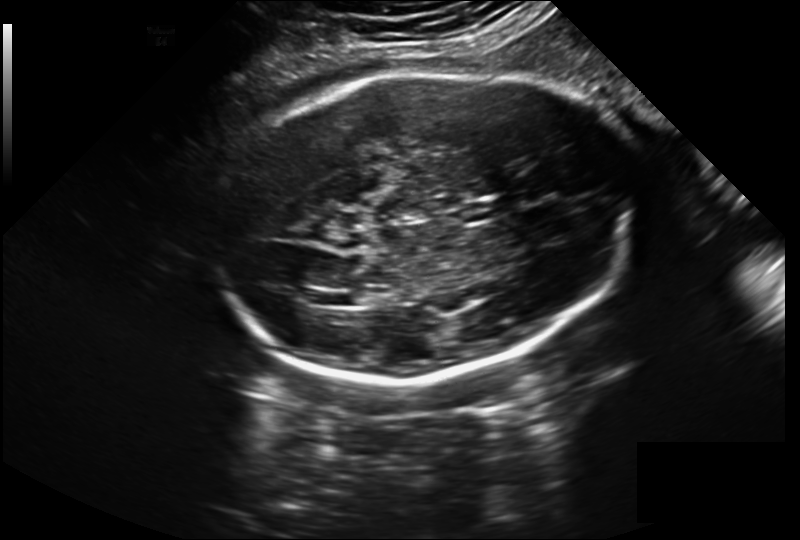
Measure the fetal head circumference shown in this ultrasound image. Image width: 194.5 mm.

Head circumference: 289.2 mm.